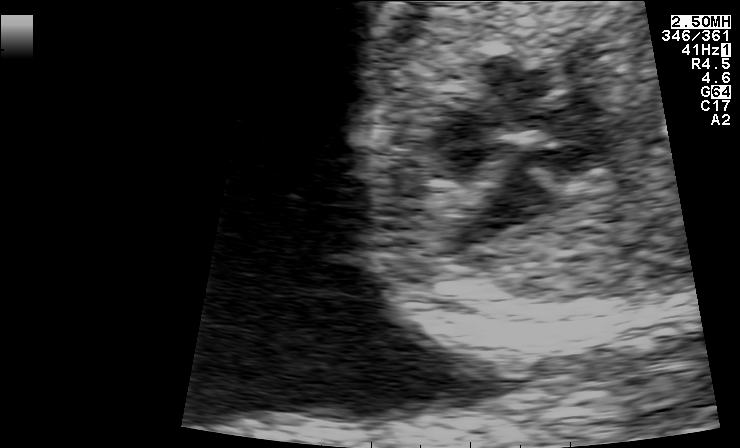
Which standard ultrasound plane is shown: fetal abdomen, fetal brain, fetal femur, fetal thorax, maternal cervix, or other? If it's fetal brain and one of the three standard brain planes (trans-thalamic, trans-cerebellum, trans-ventricular), name which.

Fetal thorax